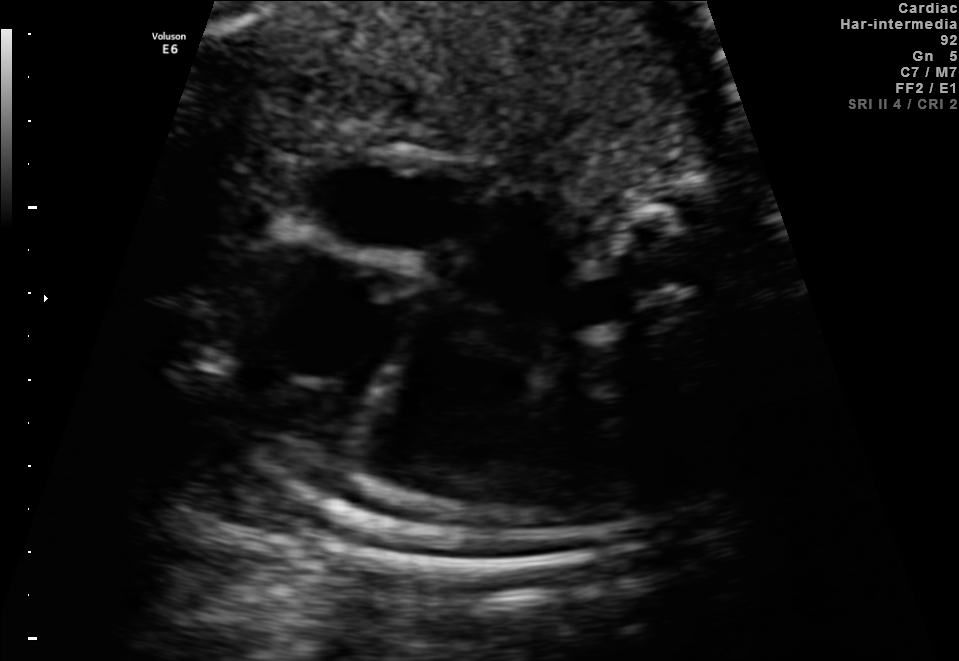
Identify the standard plane in this ultrasound image: fetal abdomen, fetal brain, fetal femur, fetal thorax, maternal cervix, or other. If it's fetal brain and one of the three standard brain planes (trans-thalamic, trans-cerebellum, trans-ventricular), name which.

Fetal thorax